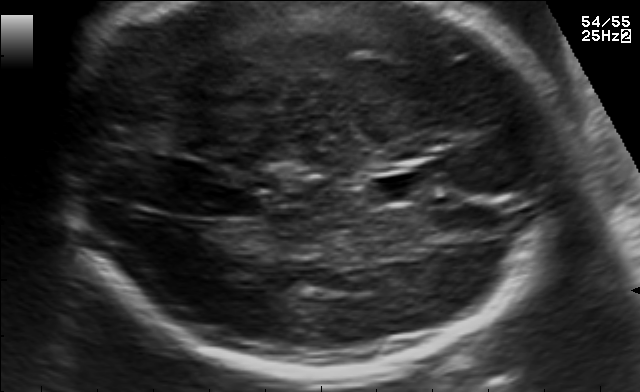
In this fetal brain, trans-thalamic plane, give the bounding box of the cavum septum pellucidum.

[371,169,433,206]